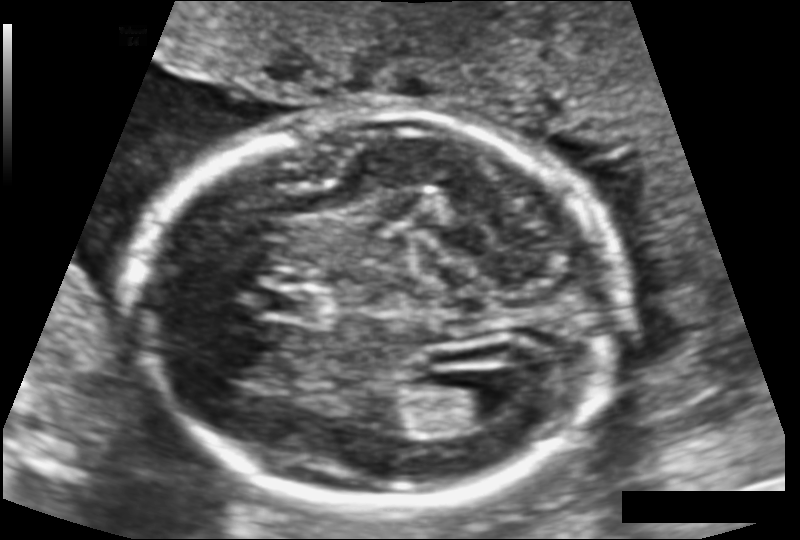
Fetal head ultrasound. Image width: 99.5 mm. Give [x1,y1,x2,y2] bounding boxes for each visible structure among: fetal head, CSP, LV.

Head: [136,112,622,511]
CSP: [261,287,316,320]
Lateral ventricle: [438,383,519,434]